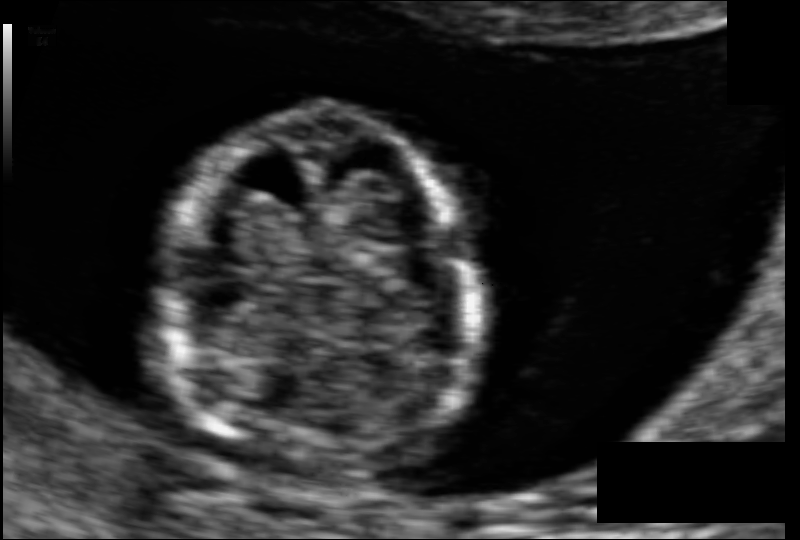
Measure the fetal head circumference shown in this ultrasound image. Image width: 54.8 mm.

Head circumference: 76.4 mm.